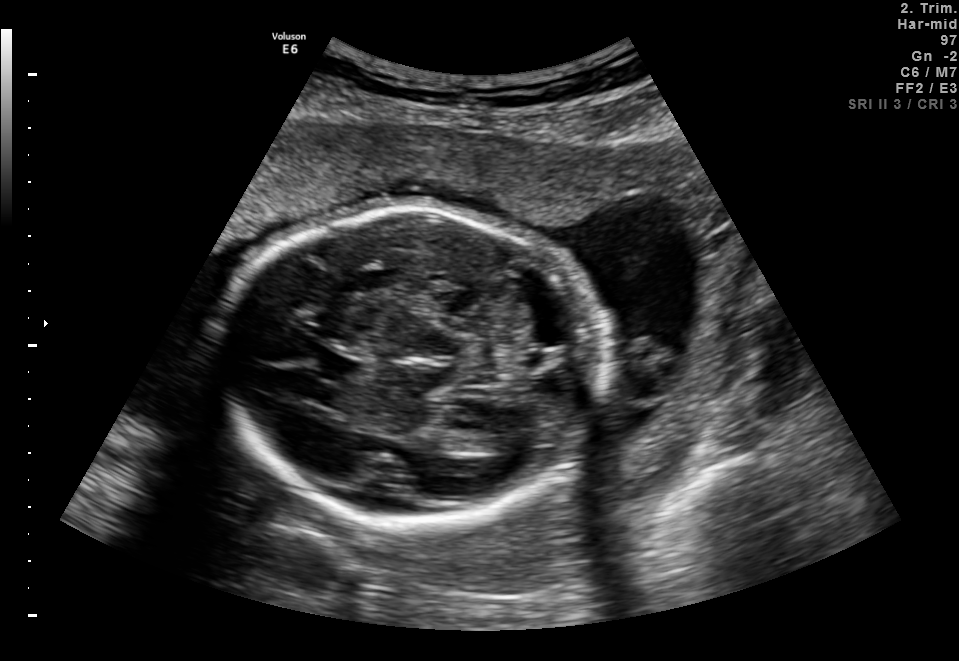
Which standard ultrasound plane is shown: fetal abdomen, fetal brain, fetal femur, fetal thorax, maternal cervix, or other? If it's fetal brain and one of the three standard brain planes (trans-thalamic, trans-cerebellum, trans-ventricular), name which.

Fetal brain (trans-thalamic plane)